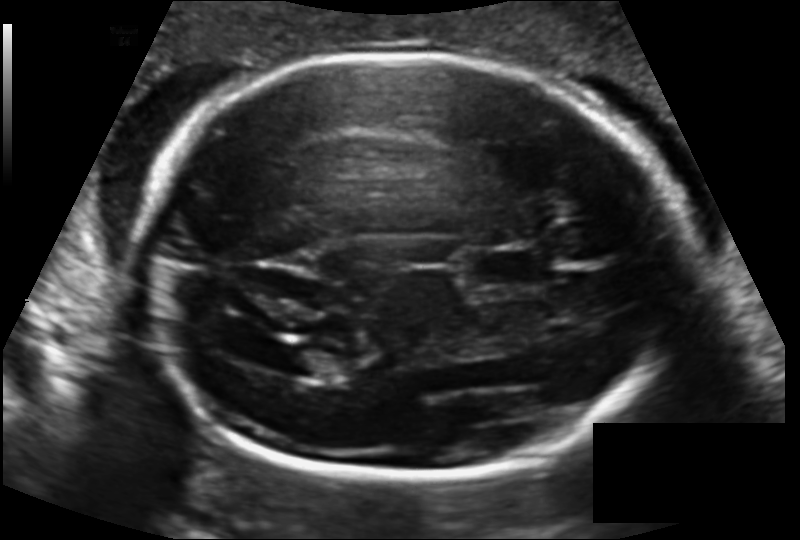
Measure the fetal head circumference shown in this ultrasound image. Image width: 112.0 mm.

Head circumference: 219.8 mm.